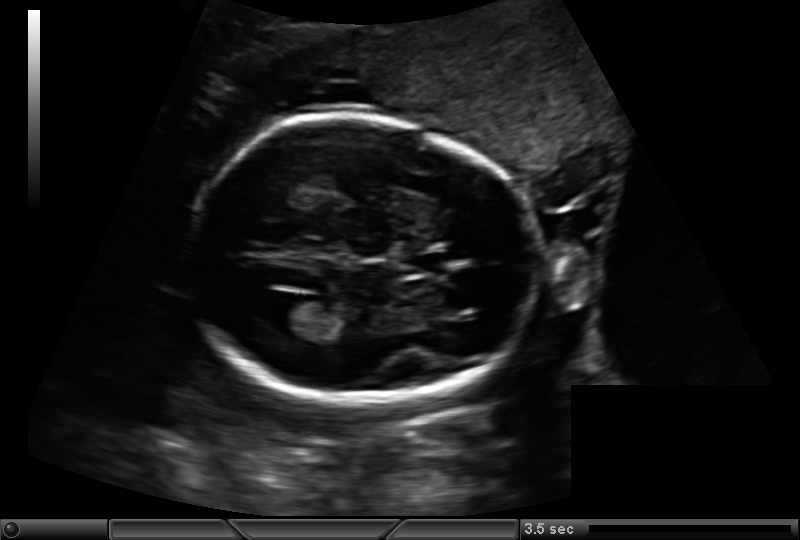
Fetal head ultrasound. Image width: 126.8 mm. Locate the lateral ventricle.

Lateral ventricle: [263,293,315,336]